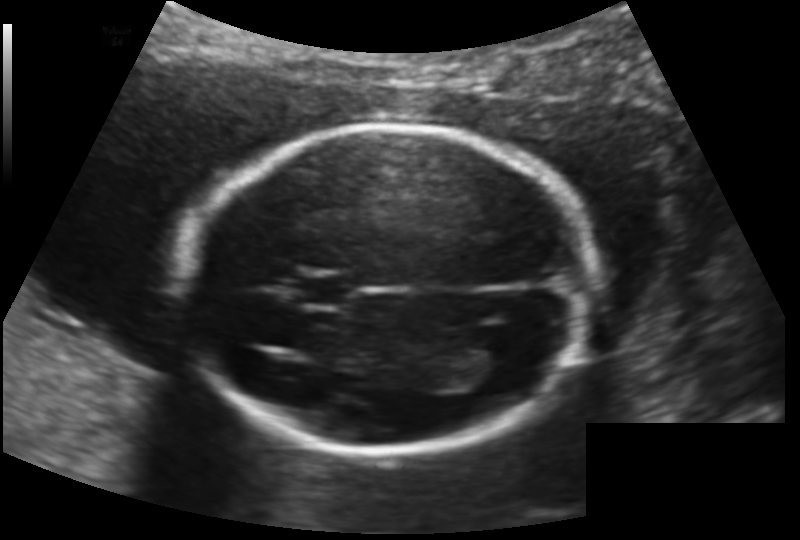
Fetal head ultrasound. Image width: 116.3 mm. Locate the cavum septum pellucidum.

CSP: [297,275,349,305]